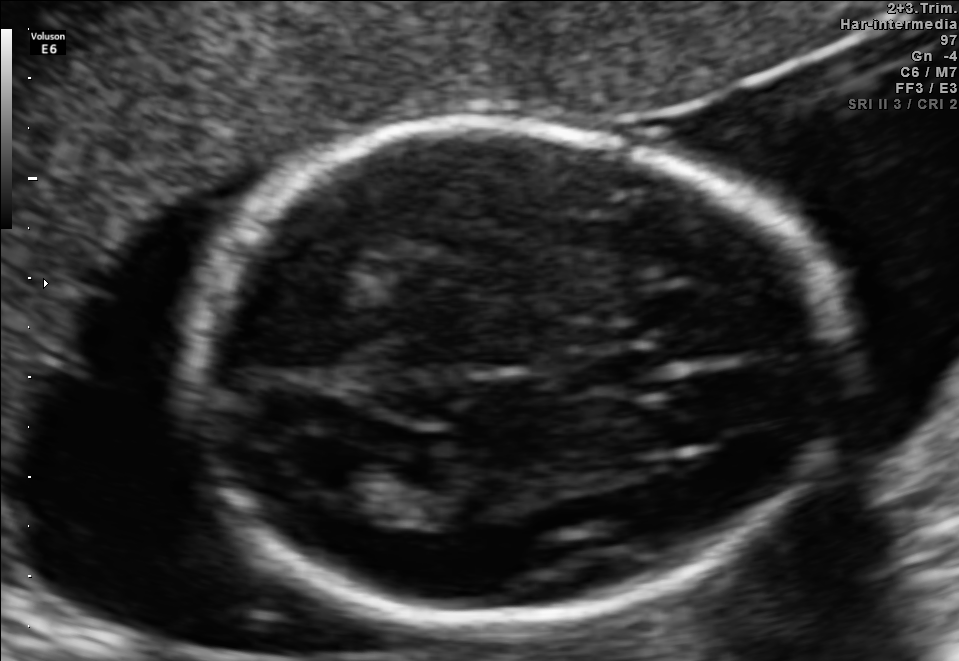
In this fetal brain, trans-ventricular plane, give the bounding box of the fetal head.

[167,111,852,630]